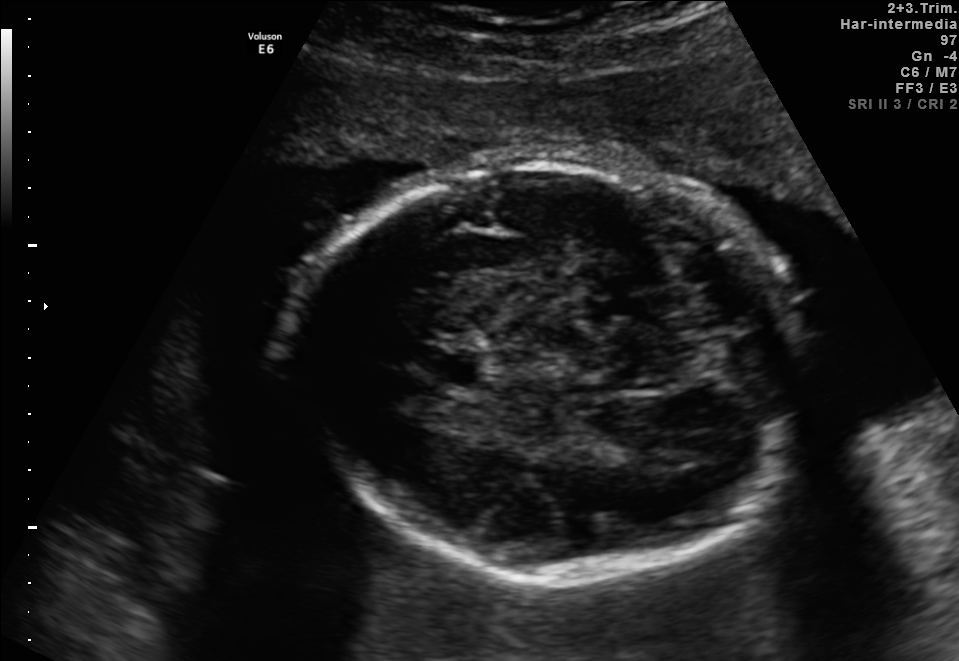
Fetal brain, trans-thalamic plane. Where is the cavum septum pellucidum?

CSP bounding box: [412,340,485,390]